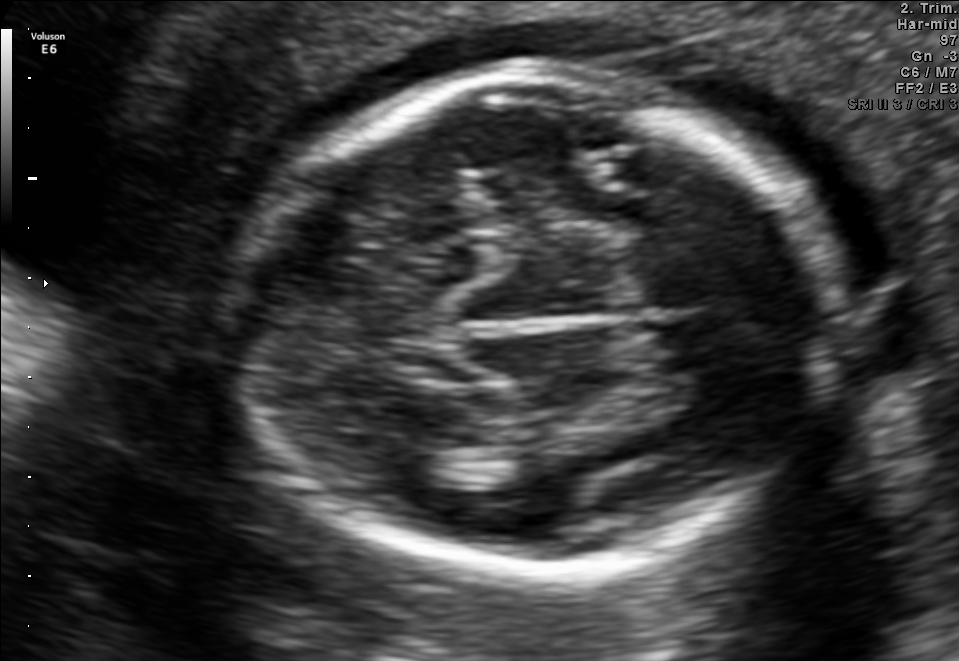
Fetal brain, trans-thalamic plane. Give [x1,y1,x2,y2] bounding boxes for each visible structure among: fetal head, CSP, LV.

Head: [233,78,838,569]